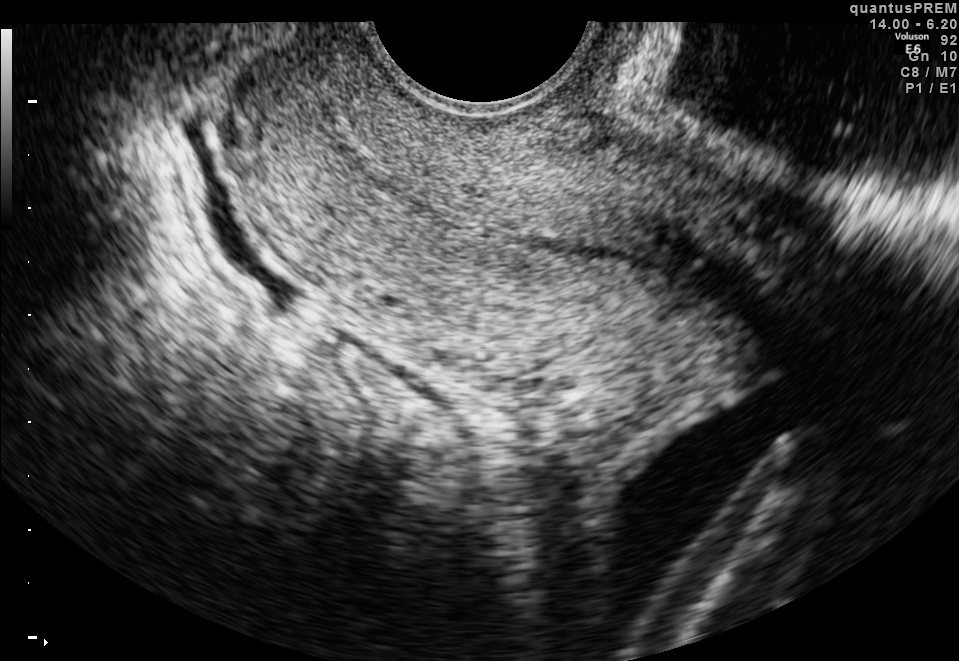
Classify this ultrasound image as one of these — fetal abdomen, fetal brain, fetal femur, fetal thorax, maternal cervix, or other. If it's fetal brain and one of the three standard brain planes (trans-thalamic, trans-cerebellum, trans-ventricular), name which.

Maternal cervix